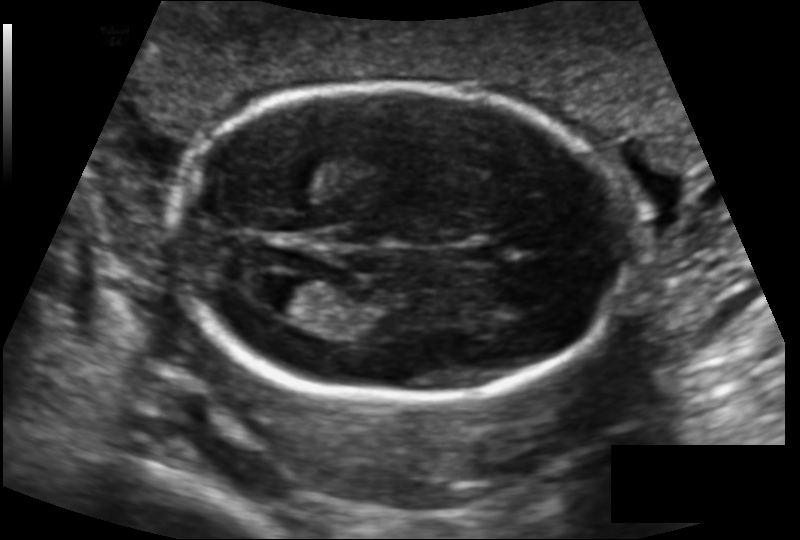
From this fetal ultrasound, estimate the head circumference (image width 104.8 mm).

Head circumference: 165.4 mm.